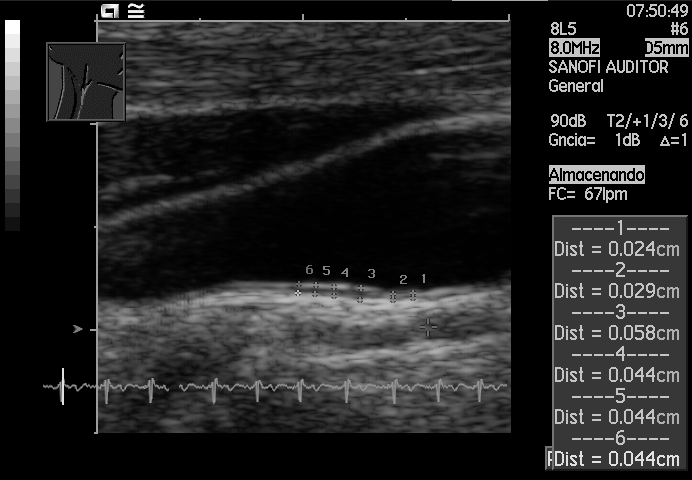
Which standard ultrasound plane is shown: fetal abdomen, fetal brain, fetal femur, fetal thorax, maternal cervix, or other? If it's fetal brain and one of the three standard brain planes (trans-thalamic, trans-cerebellum, trans-ventricular), name which.

Other